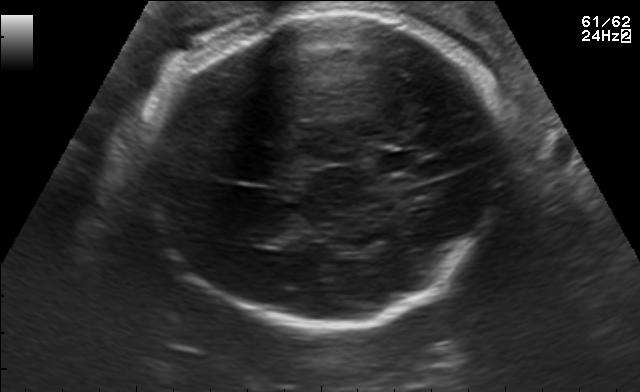
In this fetal brain, trans-thalamic plane, give the bounding box of the fetal head.

[131,11,506,326]